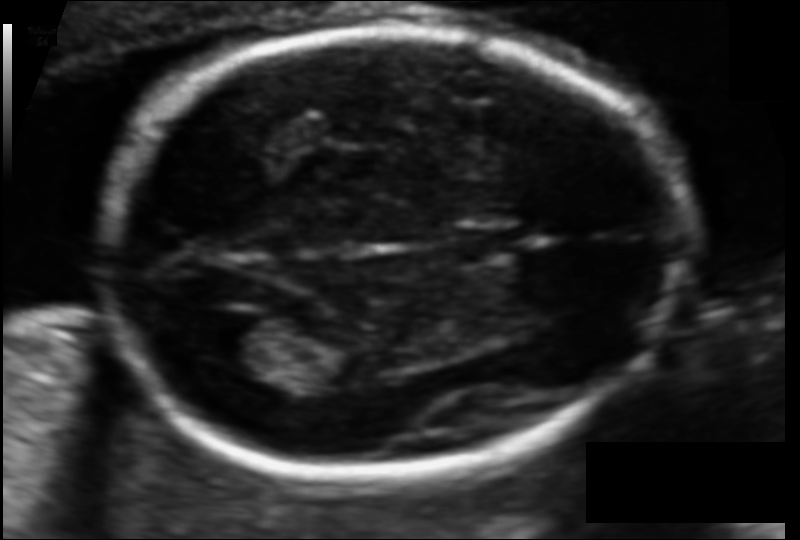
Fetal head ultrasound. Image width: 77.8 mm. Where is the fetal head?

Head bounding box: [101,29,681,479]